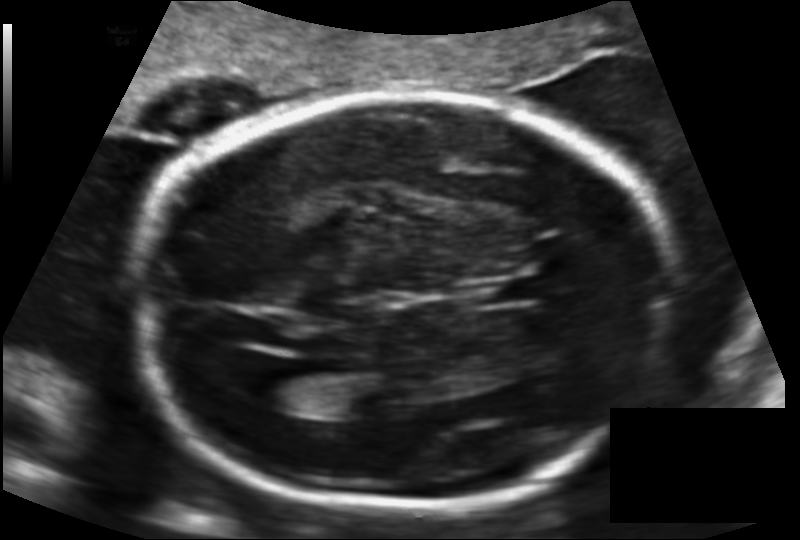
Fetal head ultrasound. Image width: 113.0 mm. Locate the cavum septum pellucidum.

CSP: [468,275,538,308]